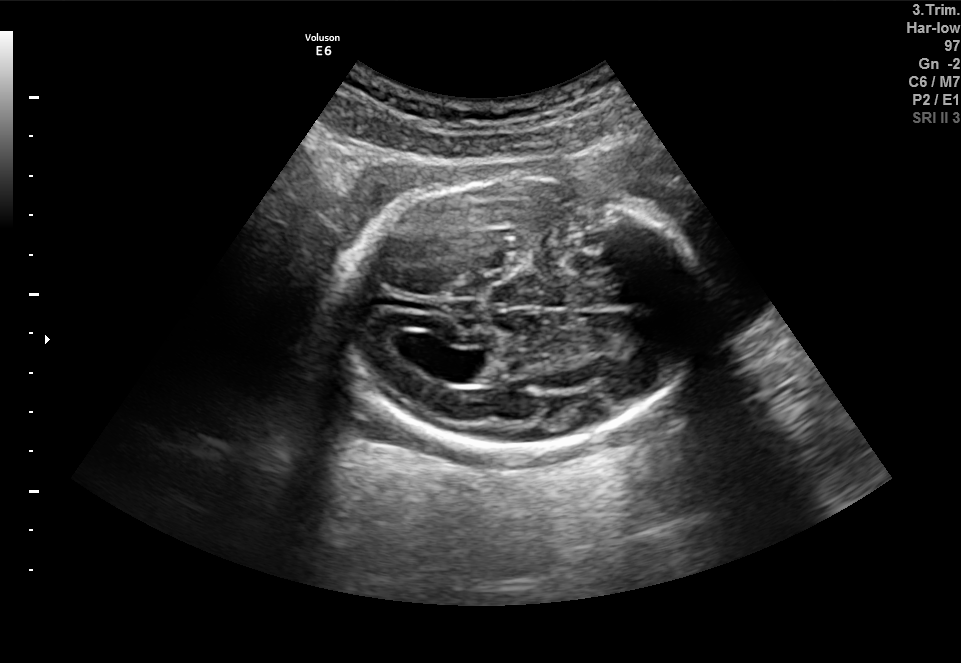
Fetal brain, trans-ventricular plane. Locate the fetal head.

Head: [332,174,709,455]